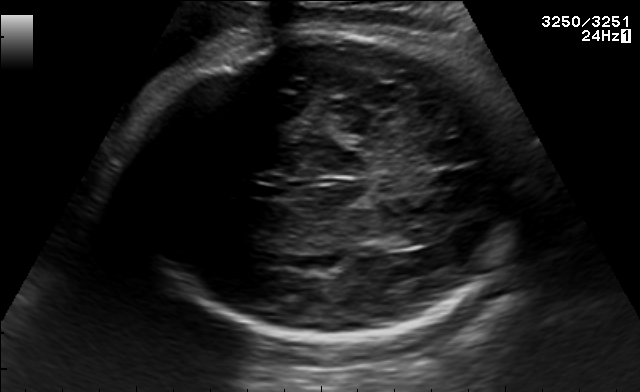
In this fetal brain, trans-thalamic plane, give the bounding box of the lateral ventricle.

[377,226,432,252]